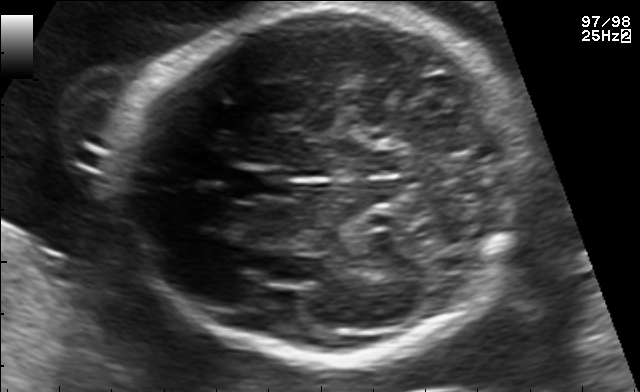
Fetal brain, trans-thalamic plane. Locate the fetal head.

Head: [121,7,527,359]